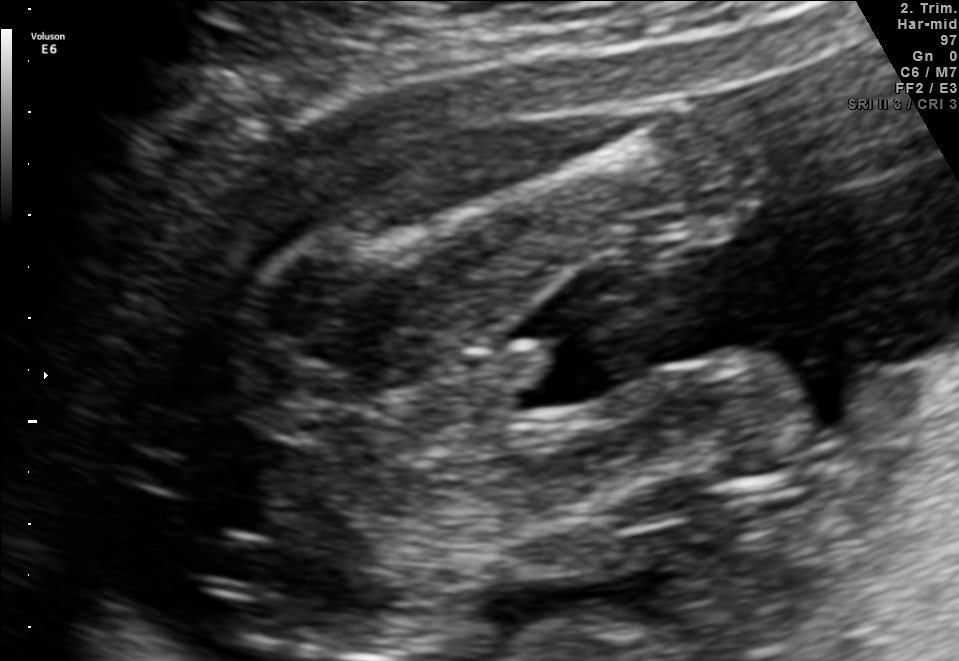
Identify the standard plane in this ultrasound image: fetal abdomen, fetal brain, fetal femur, fetal thorax, maternal cervix, or other. If it's fetal brain and one of the three standard brain planes (trans-thalamic, trans-cerebellum, trans-ventricular), name which.

Fetal femur